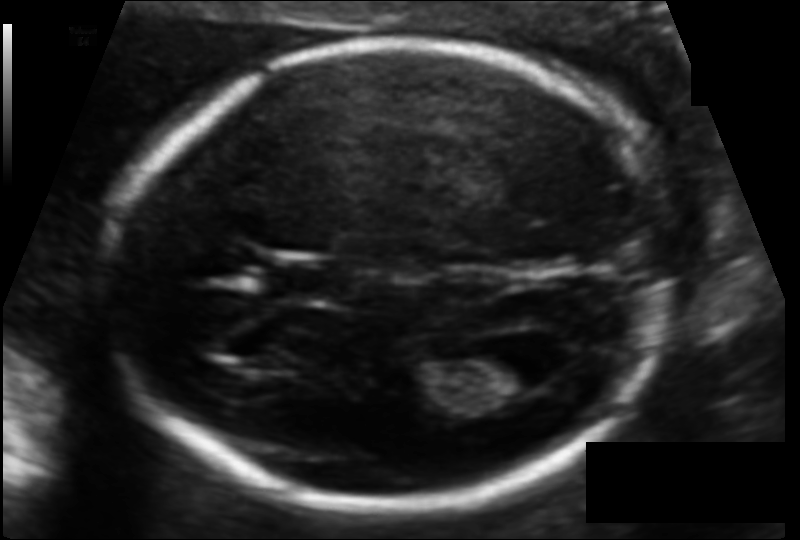
Fetal head ultrasound. Image width: 82.6 mm. Where is the lateral ventricle?

Lateral ventricle bounding box: [465,332,558,408]